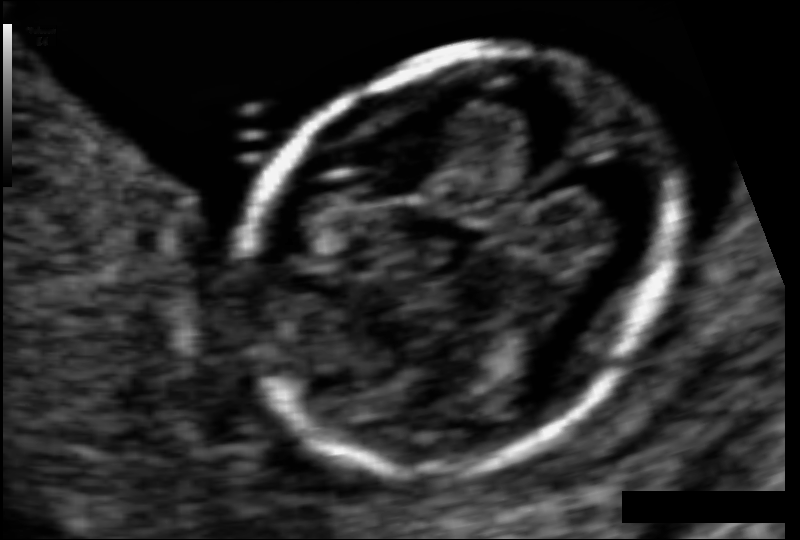
Fetal head ultrasound. Image width: 48.5 mm. Where is the fetal head?

Head bounding box: [240,47,672,469]